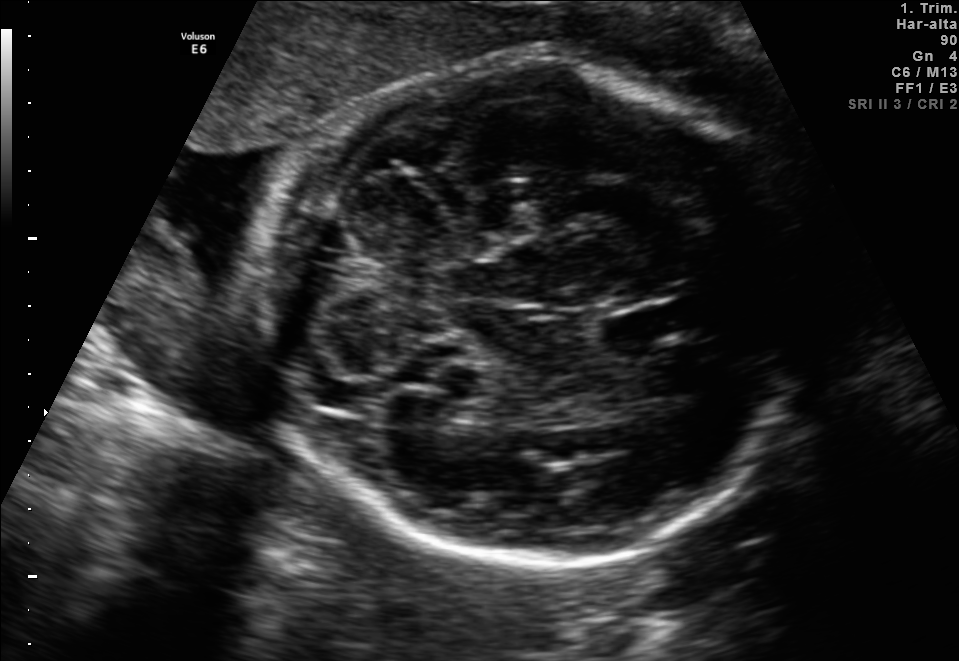
In this fetal brain, trans-cerebellum plane, give the bounding box of the cavum septum pellucidum.

[594,299,681,354]